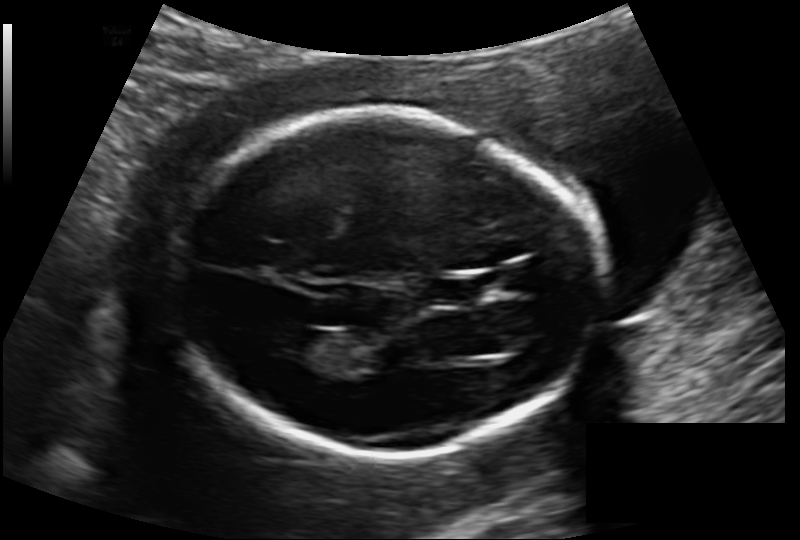
Fetal head ultrasound. Image width: 106.3 mm. Give [x1,y1,x2,y2] bounding boxes for each visible structure among: fetal head, CSP, LV.

Head: [174,110,601,457]
CSP: [433,276,480,305]
Lateral ventricle: [265,322,331,366]